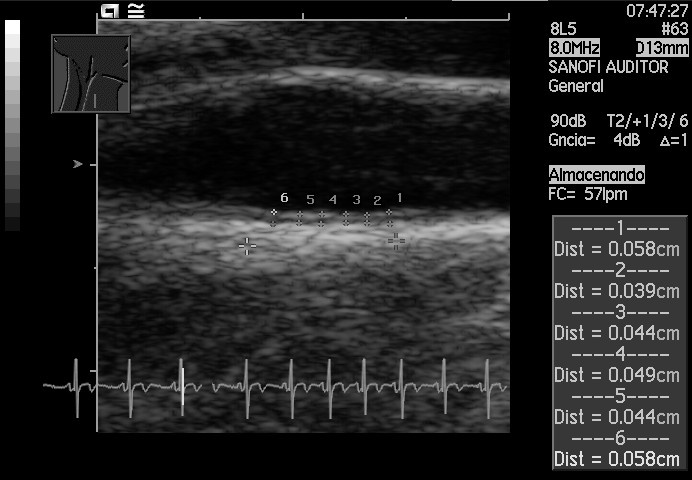
Identify the standard plane in this ultrasound image: fetal abdomen, fetal brain, fetal femur, fetal thorax, maternal cervix, or other. If it's fetal brain and one of the three standard brain planes (trans-thalamic, trans-cerebellum, trans-ventricular), name which.

Other